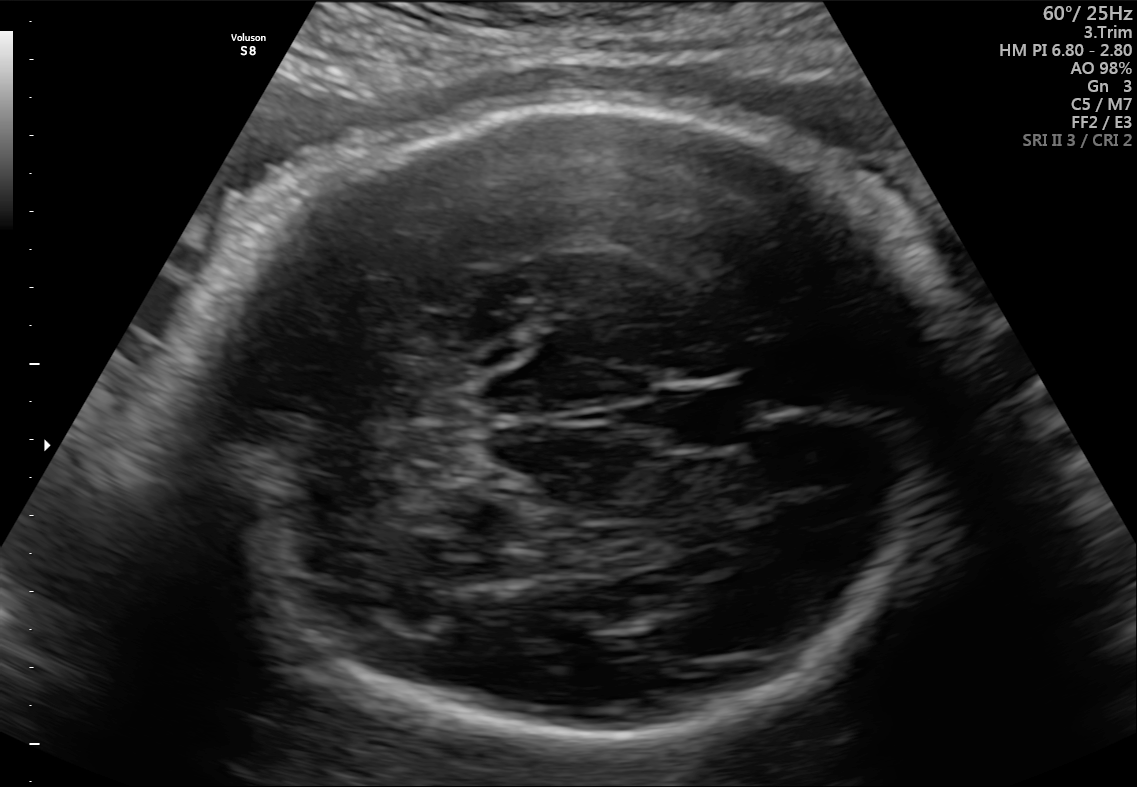
Fetal brain, trans-cerebellum plane. Give [x1,y1,x2,y2] bounding boxes for each visible structure among: fetal head, CSP, LV.

Head: [184,106,953,743]
CSP: [656,378,752,459]